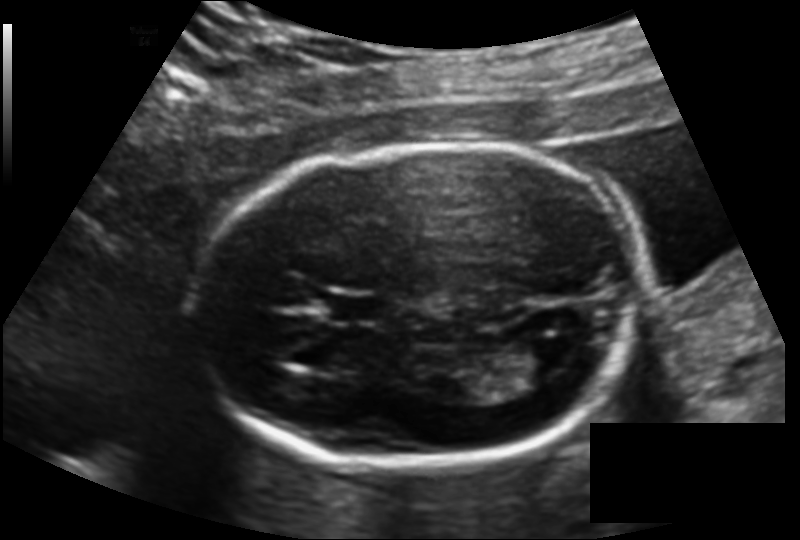
Estimate the fetal head circumference from this 2D ultrasound. Image width: 109.3 mm.

Head circumference: 174.9 mm.